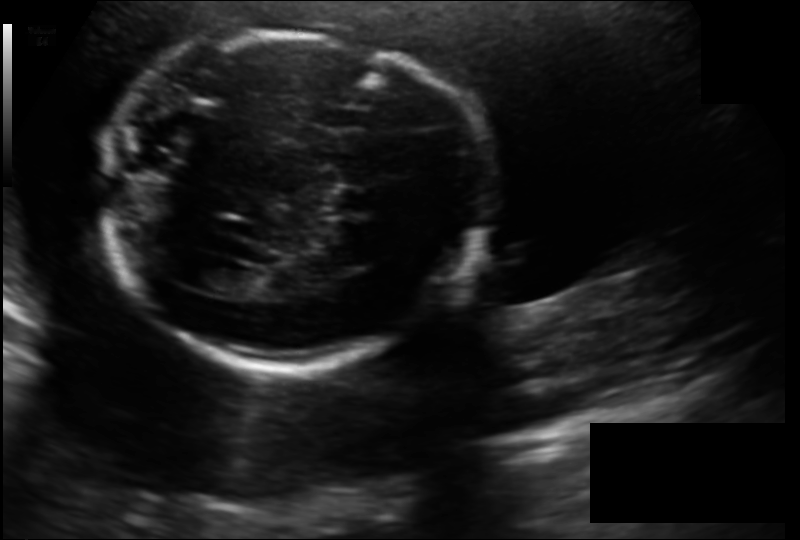
Fetal head ultrasound. Image width: 126.7 mm. Where is the lateral ventricle?

Lateral ventricle bounding box: [191,260,244,297]